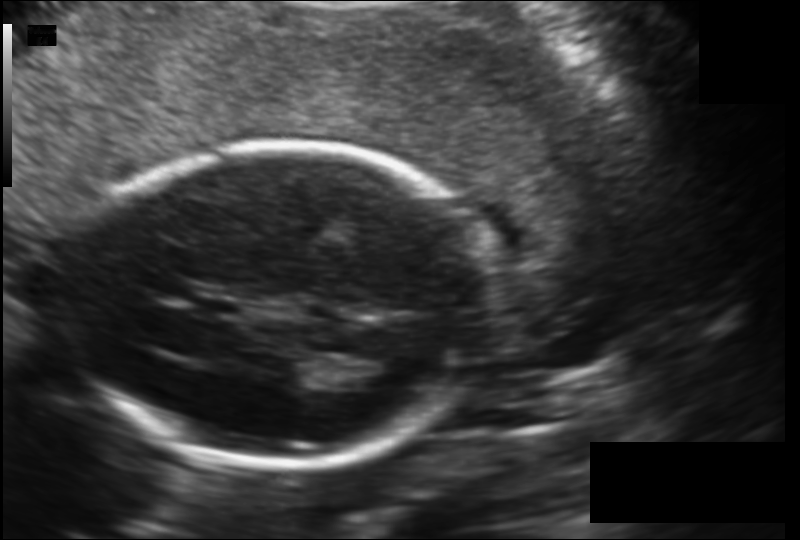
In this fetal head ultrasound, give the bounding box of the fetal head. Image width: 117.3 mm.

[70,145,493,472]